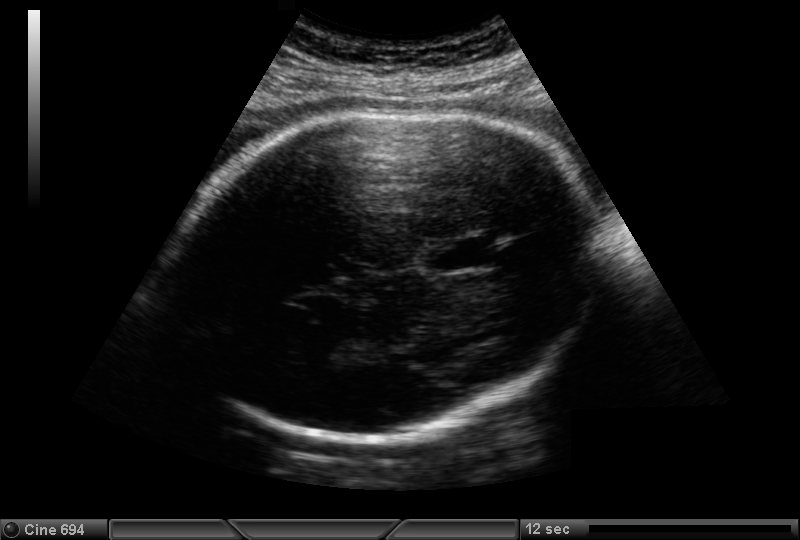
Estimate the fetal head circumference from this 2D ultrasound. Image width: 176.7 mm.

Head circumference: 272.8 mm.